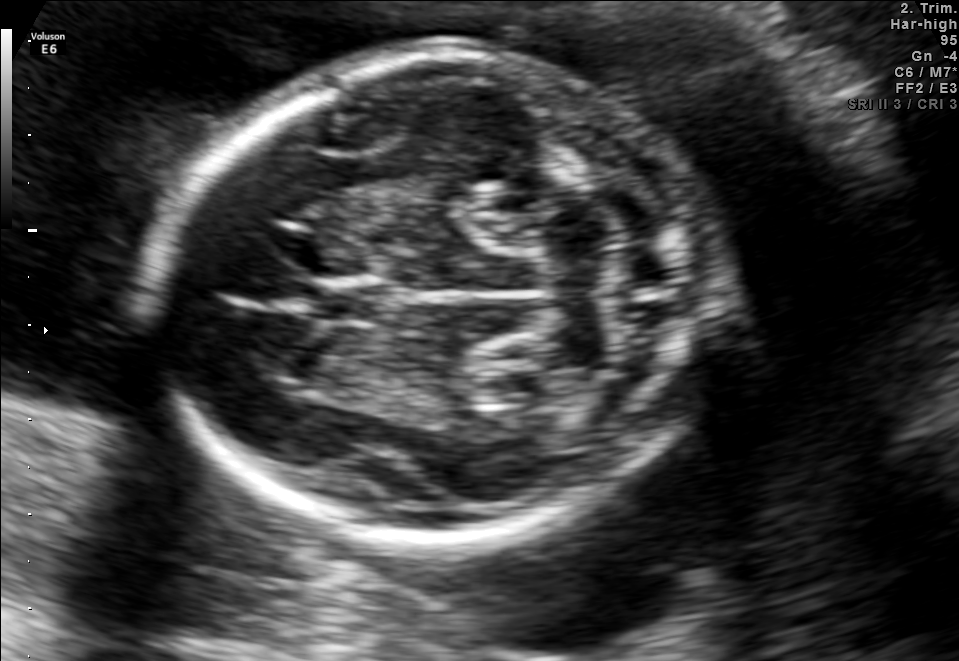
In this fetal brain, trans-cerebellum plane, give the bounding box of the fetal head.

[154,51,715,538]